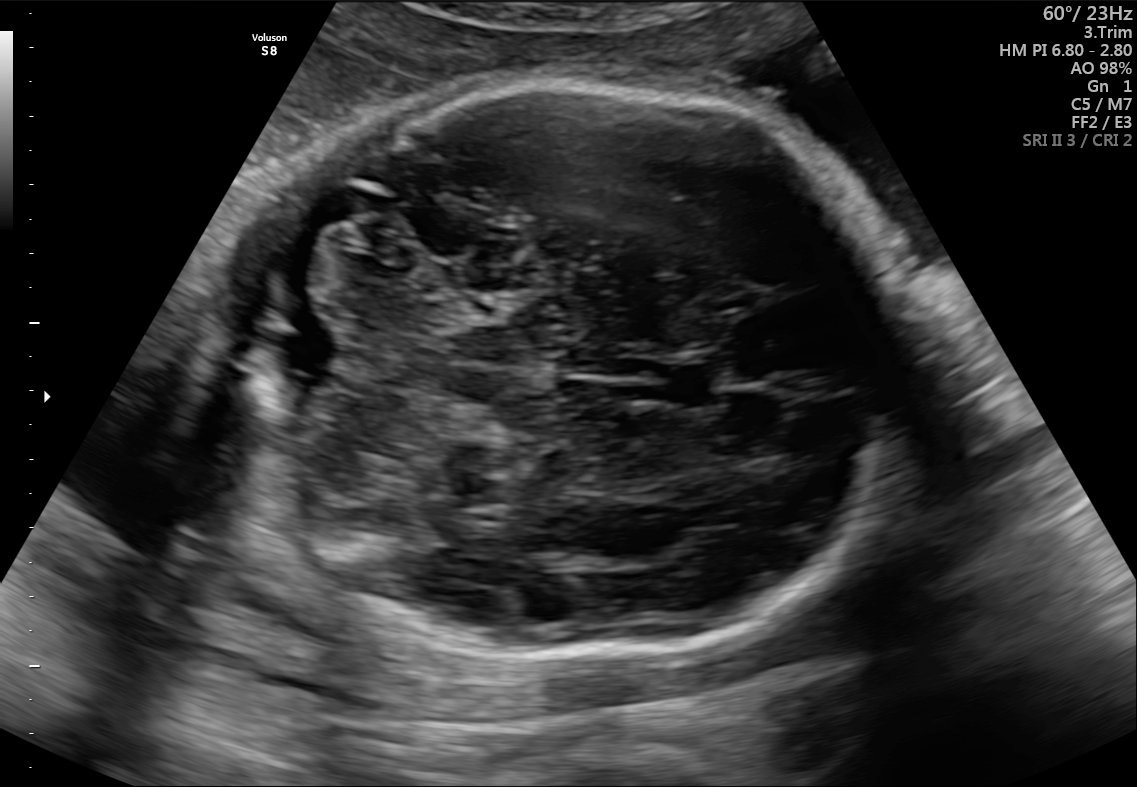
In this fetal brain, trans-cerebellum plane, give the bounding box of the fetal head.

[209,81,909,663]